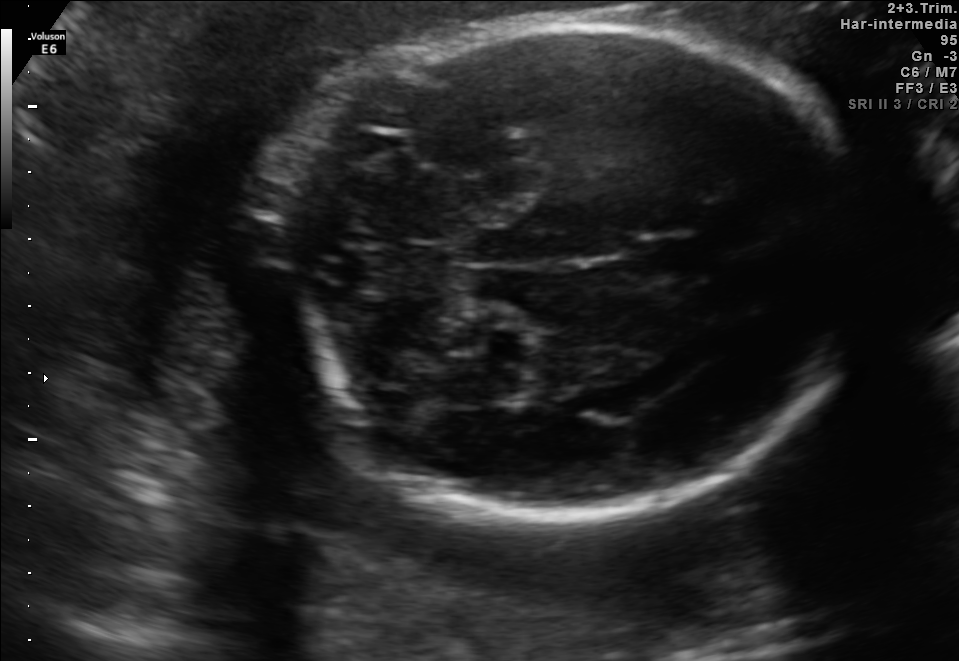
Fetal brain, trans-cerebellum plane. Locate the fetal head and, if visible, the cavum septum pellucidum (CSP) and lateral ventricle (LV). Give bounding boxes as [x1,y1,x2,y2].

Head: [252,23,867,522]
CSP: [631,227,709,285]